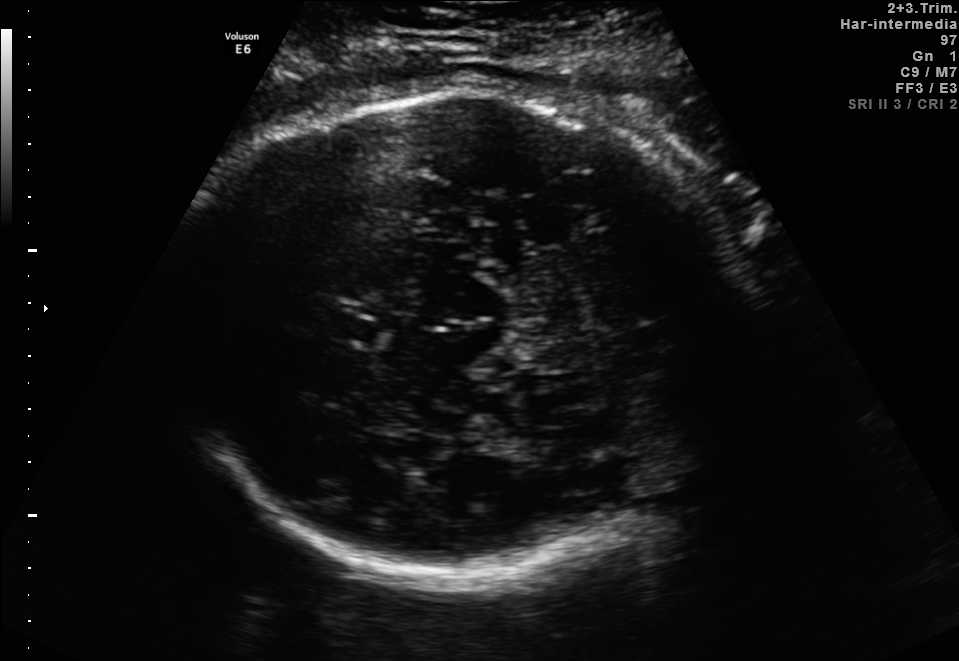
Fetal brain, trans-thalamic plane. Locate the fetal head.

Head: [164,87,753,574]